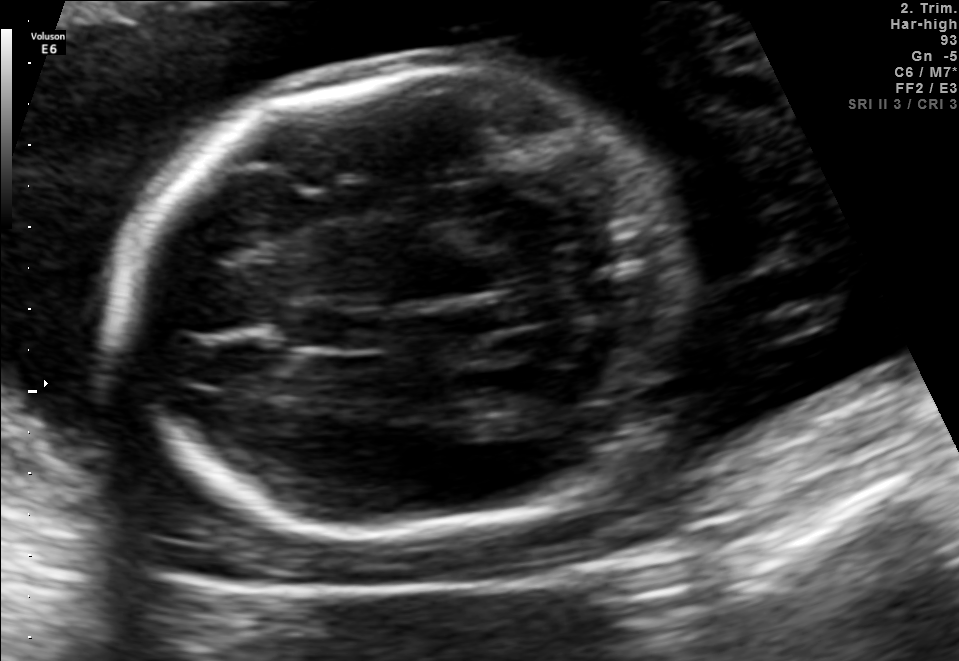
Fetal brain, trans-cerebellum plane. Locate the cavum septum pellucidum.

CSP: [289,311,375,352]